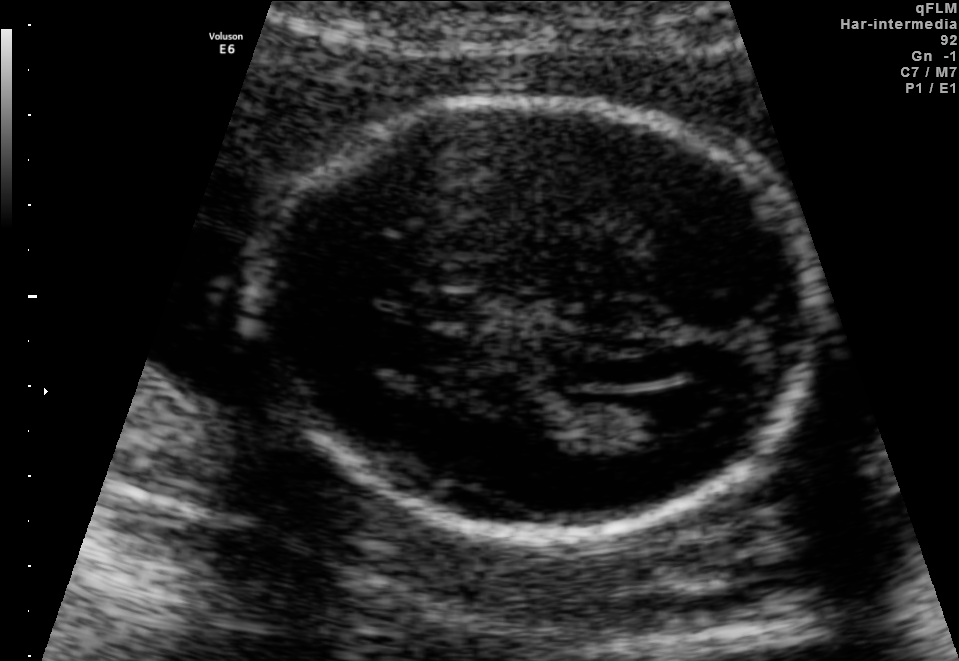
Fetal brain, trans-ventricular plane. Where is the cavum septum pellucidum?

CSP bounding box: [385,283,497,332]